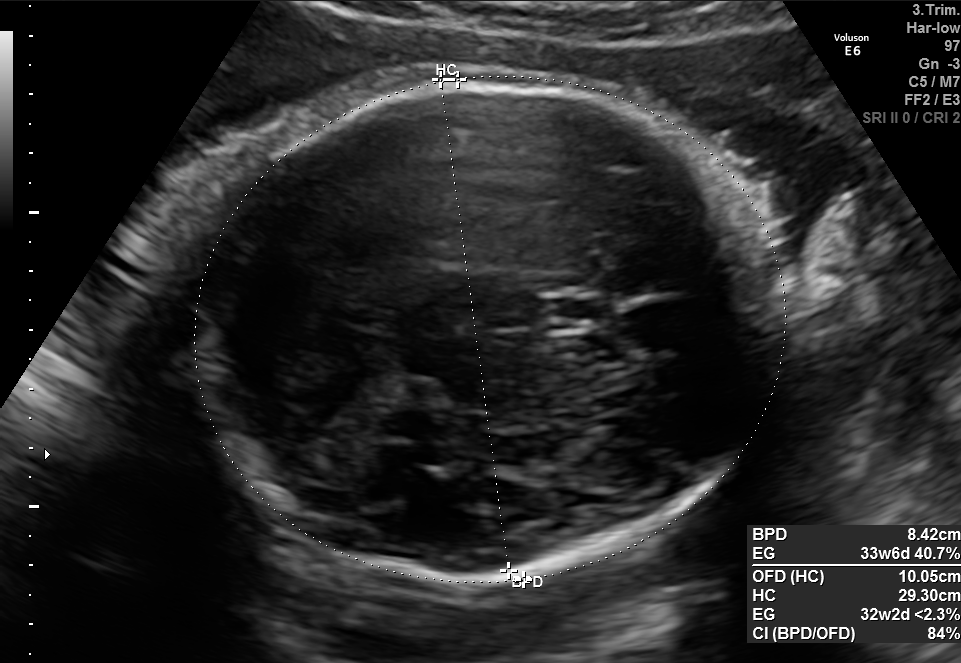
In this fetal brain, trans-thalamic plane, give the bounding box of the fetal head.

[193,73,786,582]